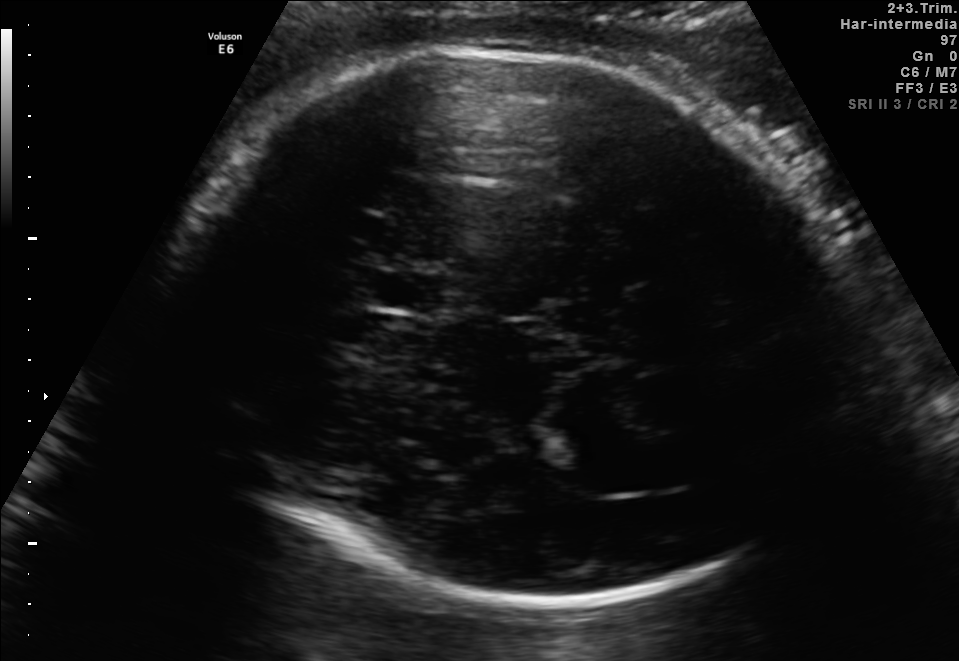
Which standard ultrasound plane is shown: fetal abdomen, fetal brain, fetal femur, fetal thorax, maternal cervix, or other? If it's fetal brain and one of the three standard brain planes (trans-thalamic, trans-cerebellum, trans-ventricular), name which.

Fetal brain (trans-thalamic plane)